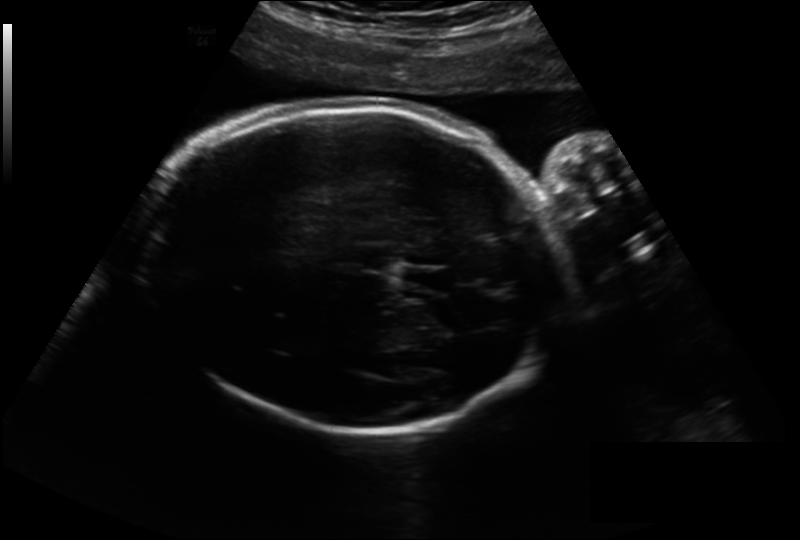
In this fetal head ultrasound, give the bounding box of the fetal head. Image width: 194.6 mm.

[139,102,566,430]